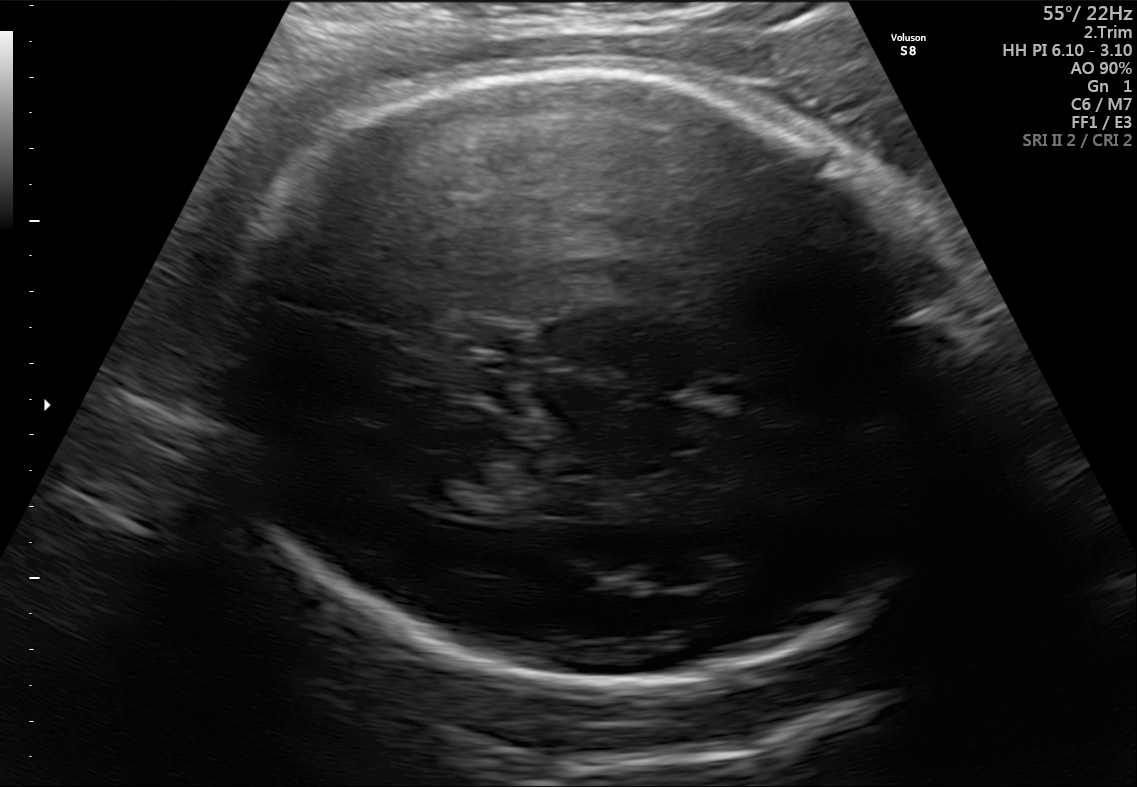
Classify this ultrasound image as one of these — fetal abdomen, fetal brain, fetal femur, fetal thorax, maternal cervix, or other. If it's fetal brain and one of the three standard brain planes (trans-thalamic, trans-cerebellum, trans-ventricular), name which.

Fetal brain (trans-thalamic plane)